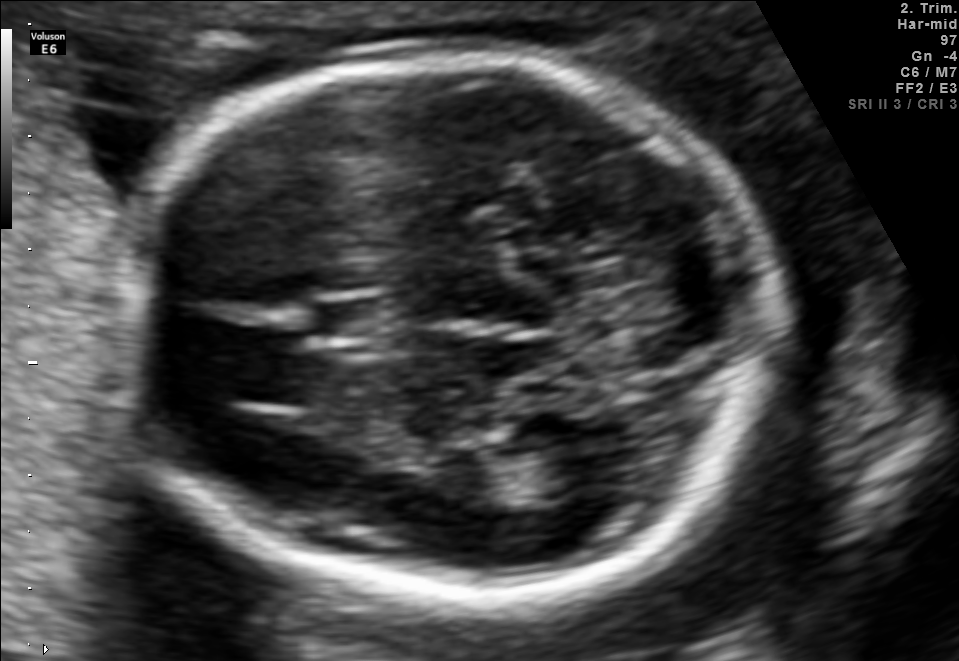
This is a 2D ultrasound frame. Does it show fetal abdomen, fetal brain, fetal femur, fetal thorax, maternal cervix, or other? If it's fetal brain and one of the three standard brain planes (trans-thalamic, trans-cerebellum, trans-ventricular), name which.

Fetal brain (trans-thalamic plane)